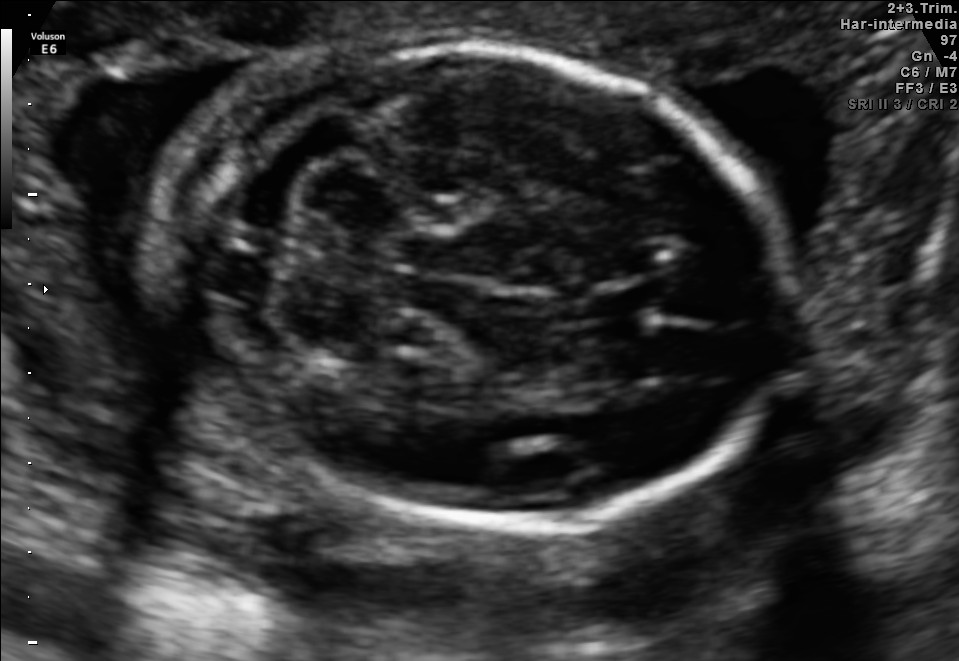
Fetal brain, trans-cerebellum plane. Locate the fetal head.

Head: [147,43,790,526]